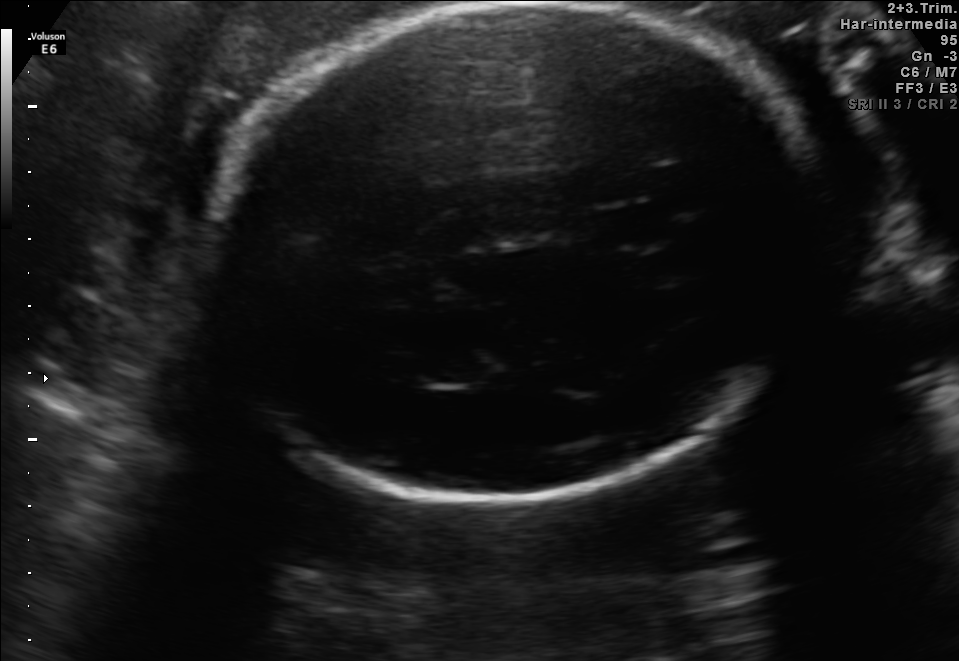
Fetal brain, trans-thalamic plane. Where is the cavum septum pellucidum?

CSP bounding box: [589,202,663,249]